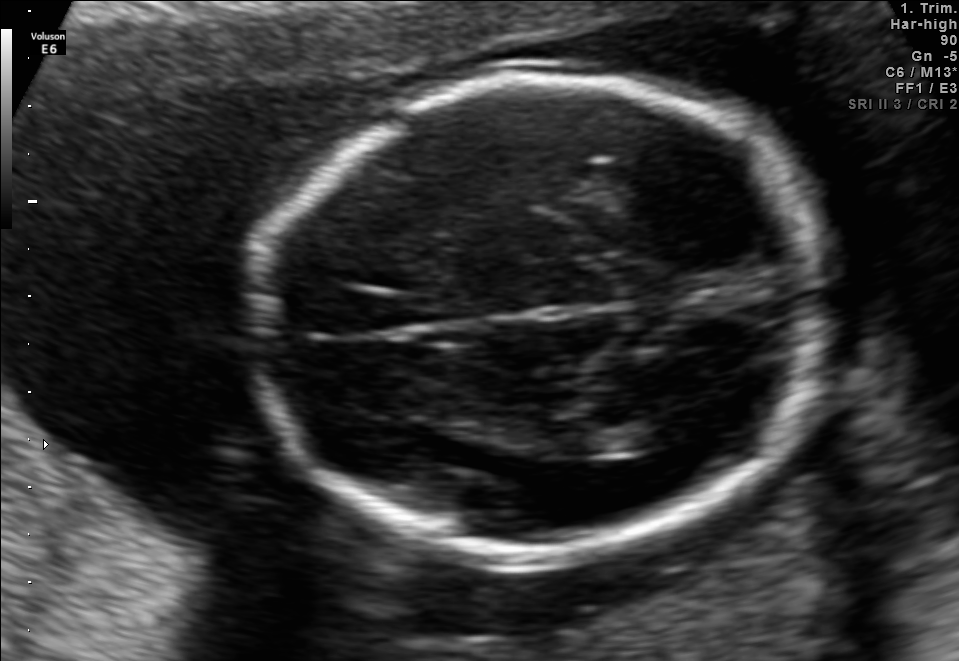
Fetal brain, trans-thalamic plane. Where is the fetal head?

Head bounding box: [258,80,825,561]